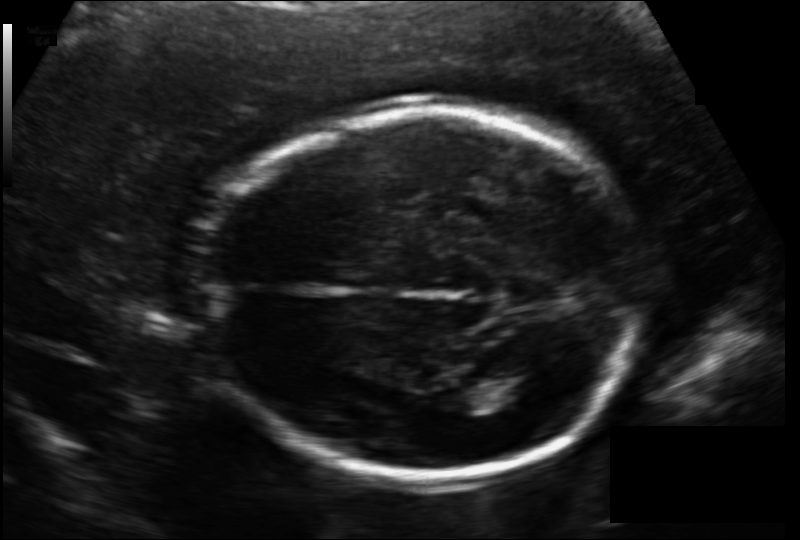
Fetal head ultrasound. Image width: 106.6 mm. Give [x1,y1,x2,y2] bounding boxes for each visible structure among: fetal head, CSP, LV.

Head: [203,107,644,480]
Lateral ventricle: [469,360,541,410]